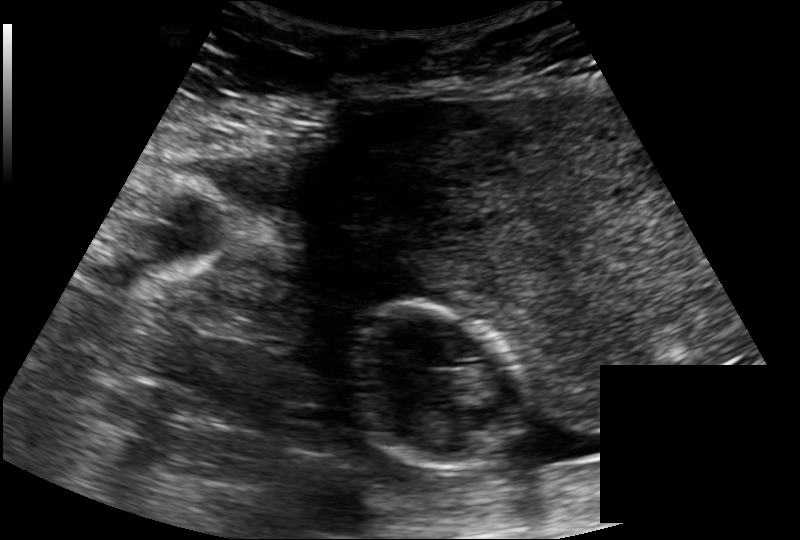
In this fetal head ultrasound, give the bounding box of the fetal head. Image width: 136.5 mm.

[345,302,516,470]